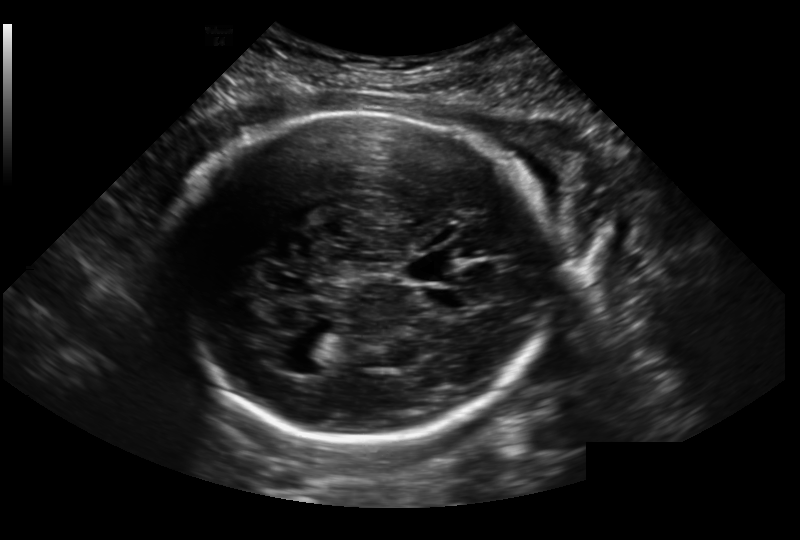
In this fetal head ultrasound, give the bounding box of the lateral ventricle. Image width: 188.7 mm.

[281,354,324,377]